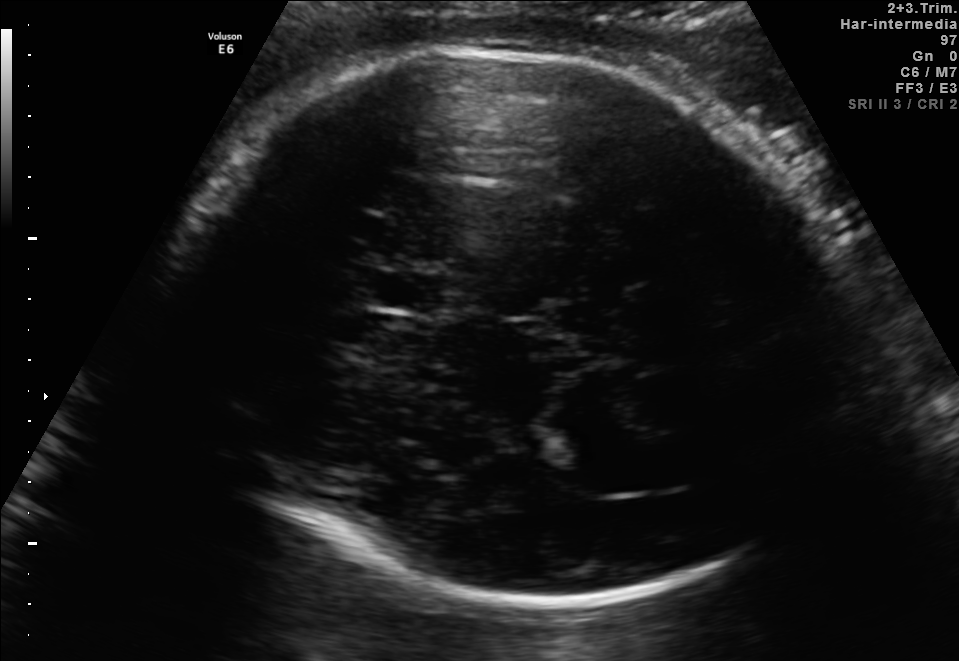
Fetal brain, trans-thalamic plane. Locate the fetal head.

Head: [186,46,841,605]